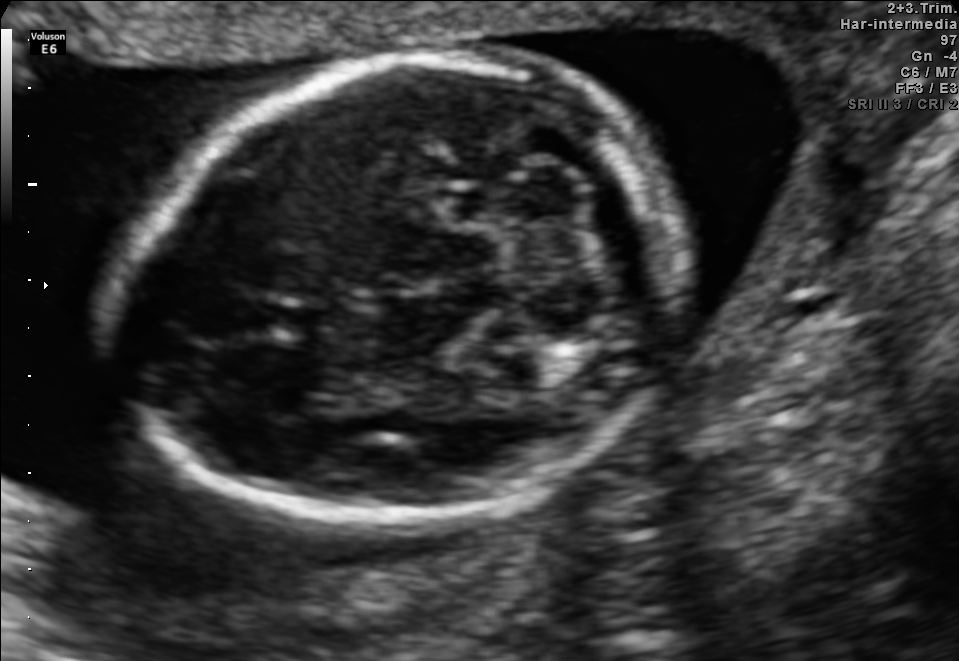
Fetal brain, trans-cerebellum plane. Locate the fetal head and, if visible, the cavum septum pellucidum (CSP) and lateral ventricle (LV). Give bounding boxes as [x1,y1,x2,y2].

Head: [115,55,686,536]